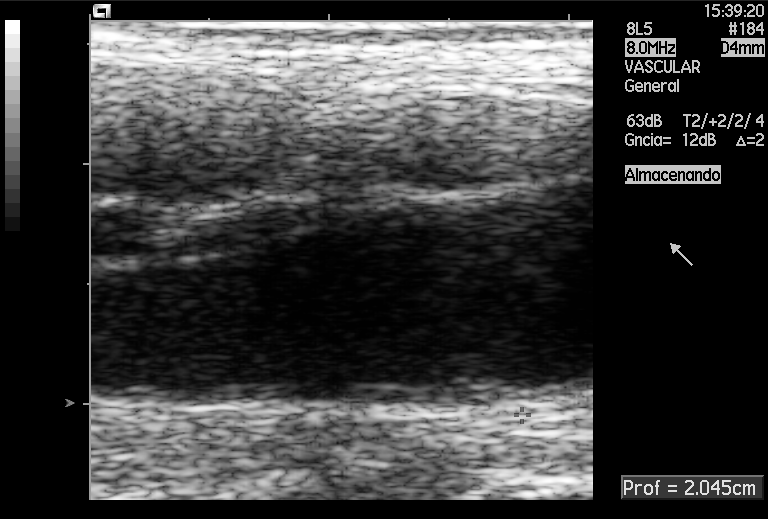
Which standard ultrasound plane is shown: fetal abdomen, fetal brain, fetal femur, fetal thorax, maternal cervix, or other? If it's fetal brain and one of the three standard brain planes (trans-thalamic, trans-cerebellum, trans-ventricular), name which.

Other